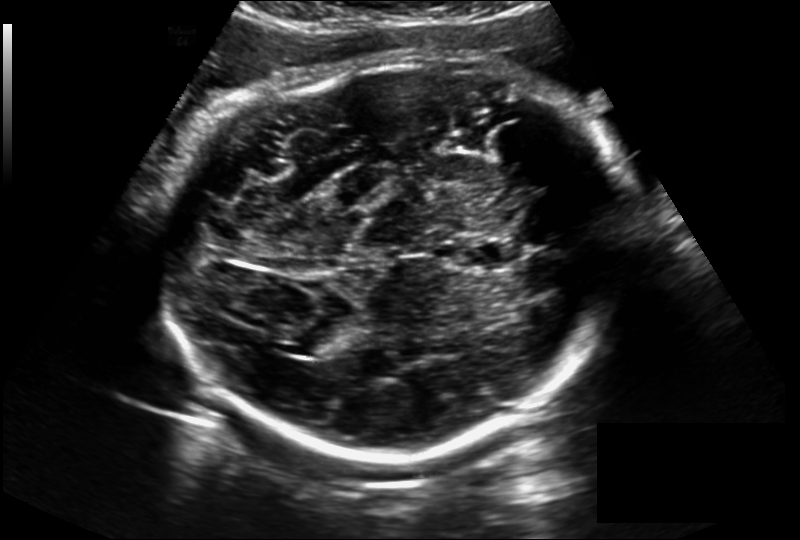
Estimate the fetal head circumference from this 2D ultrasound. Image width: 182.1 mm.

Head circumference: 315.8 mm.